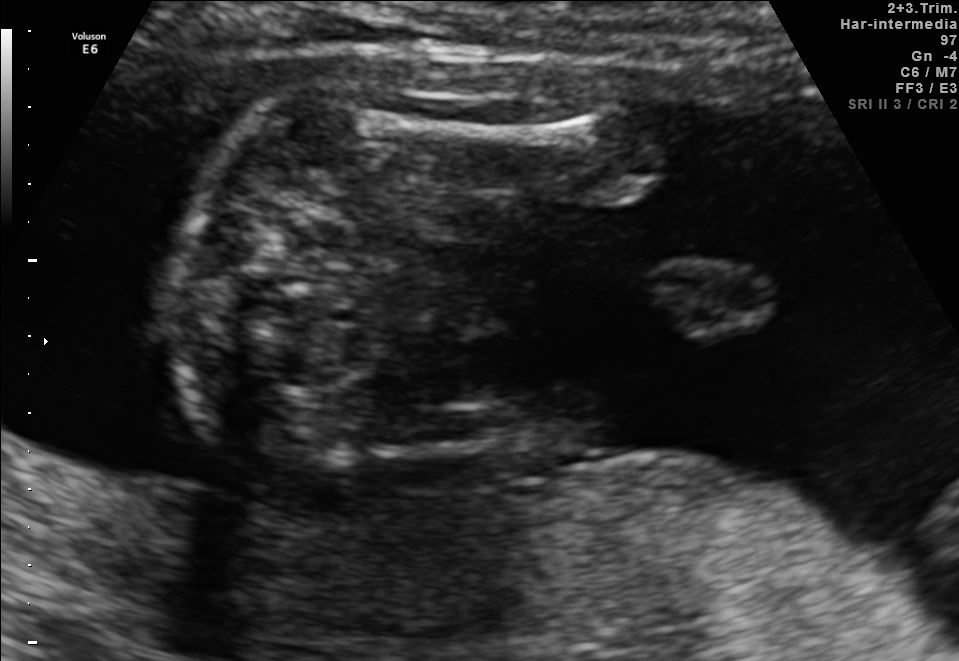
Classify this ultrasound image as one of these — fetal abdomen, fetal brain, fetal femur, fetal thorax, maternal cervix, or other. If it's fetal brain and one of the three standard brain planes (trans-thalamic, trans-cerebellum, trans-ventricular), name which.

Other